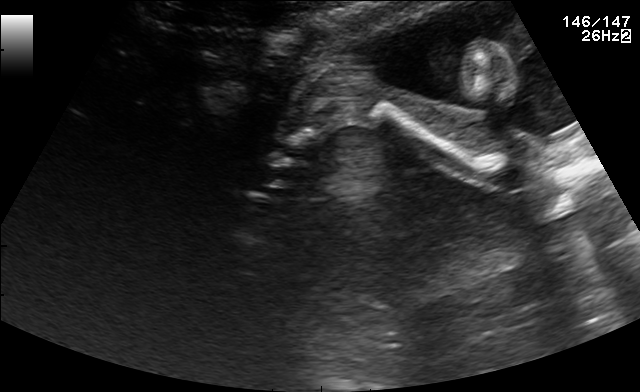
This is a 2D ultrasound frame. Does it show fetal abdomen, fetal brain, fetal femur, fetal thorax, maternal cervix, or other? If it's fetal brain and one of the three standard brain planes (trans-thalamic, trans-cerebellum, trans-ventricular), name which.

Other